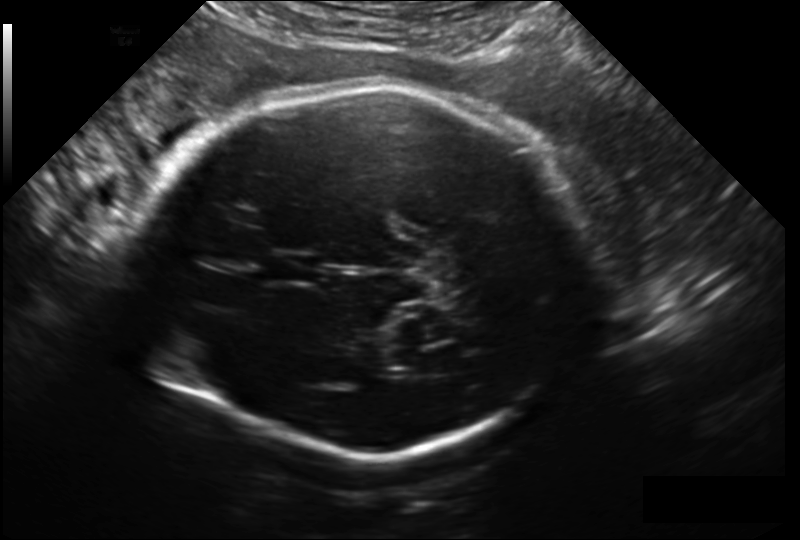
In this fetal head ultrasound, give the bounding box of the cavum septum pellucidum. Image width: 167.2 mm.

[266,251,320,284]